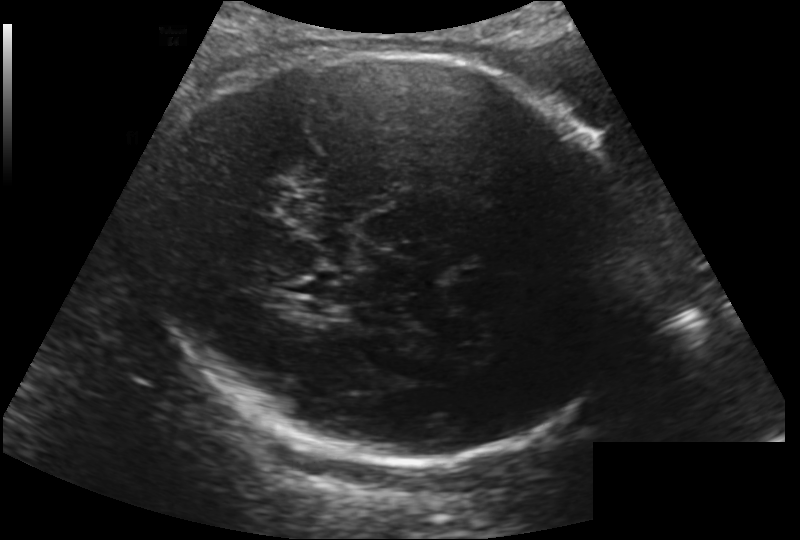
Fetal head ultrasound. Image width: 160.1 mm. Locate the fetal head and, if visible, the cavum septum pellucidum (CSP) and lateral ventricle (LV). Give bounding boxes as [x1,y1,x2,y2].

Head: [152,51,638,464]